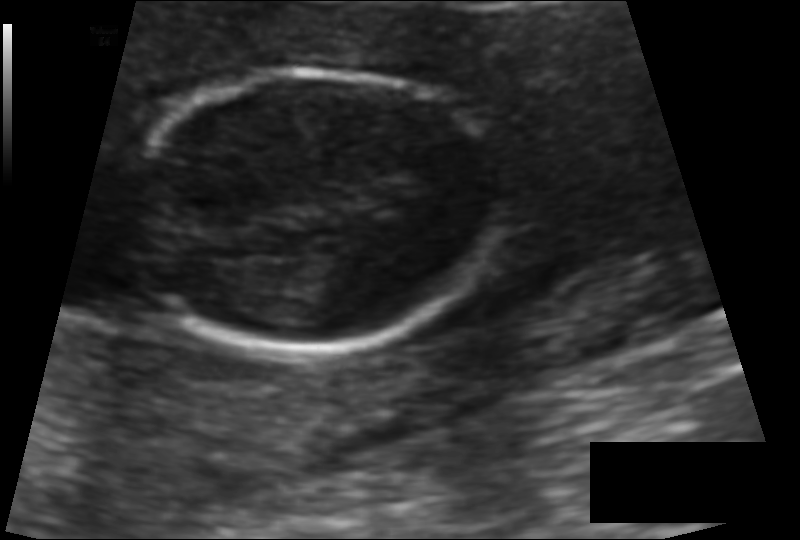
Measure the fetal head circumference shown in this ultrasound image. Image width: 75.9 mm.

Head circumference: 103.8 mm.